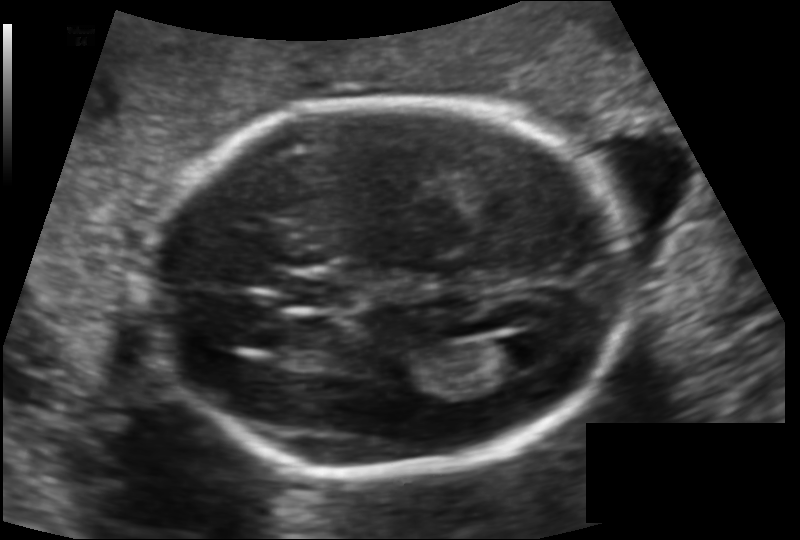
Fetal head ultrasound. Image width: 100.1 mm. Locate the fetal head and, if visible, the cavum septum pellucidum (CSP) and lateral ventricle (LV). Give bounding boxes as [x1,y1,x2,y2].

Head: [149,101,624,476]
CSP: [282,275,359,308]
Lateral ventricle: [482,328,552,378]